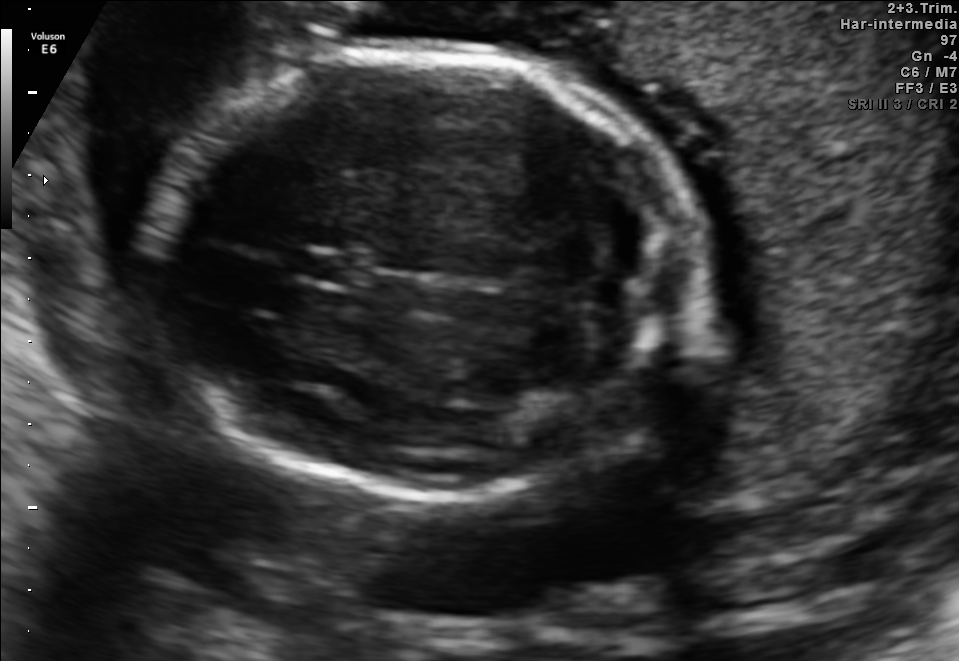
Fetal brain, trans-cerebellum plane. Give [x1,y1,x2,y2] bounding boxes for each visible structure among: fetal head, CSP, LV.

Head: [154,49,701,496]
CSP: [288,243,366,291]